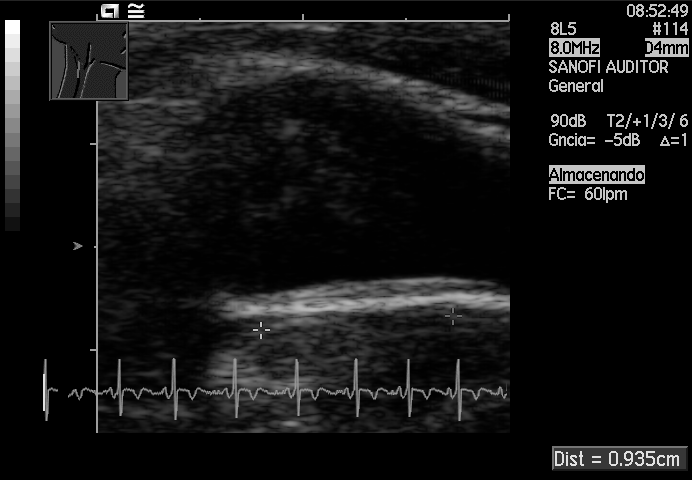
Which standard ultrasound plane is shown: fetal abdomen, fetal brain, fetal femur, fetal thorax, maternal cervix, or other? If it's fetal brain and one of the three standard brain planes (trans-thalamic, trans-cerebellum, trans-ventricular), name which.

Other